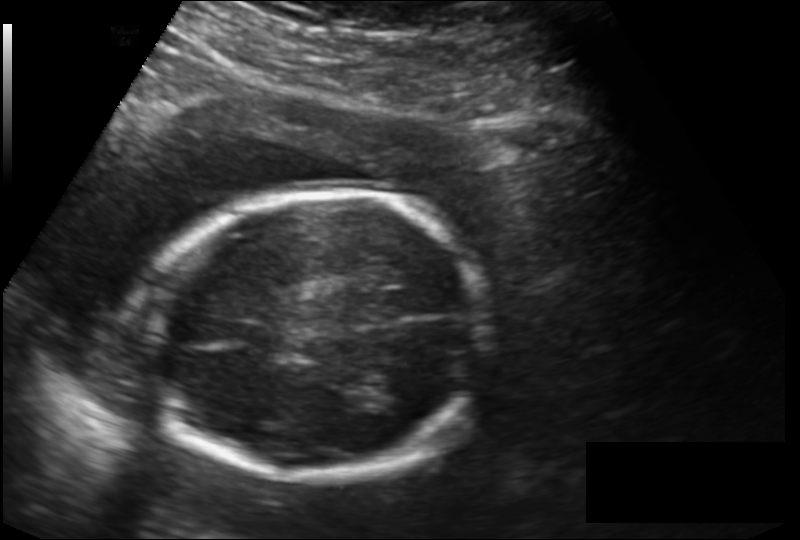
Fetal head ultrasound. Image width: 133.1 mm. Locate the fetal head and, if visible, the cavum septum pellucidum (CSP) and lateral ventricle (LV). Give bounding boxes as [x1,y1,x2,y2].

Head: [138,193,485,476]